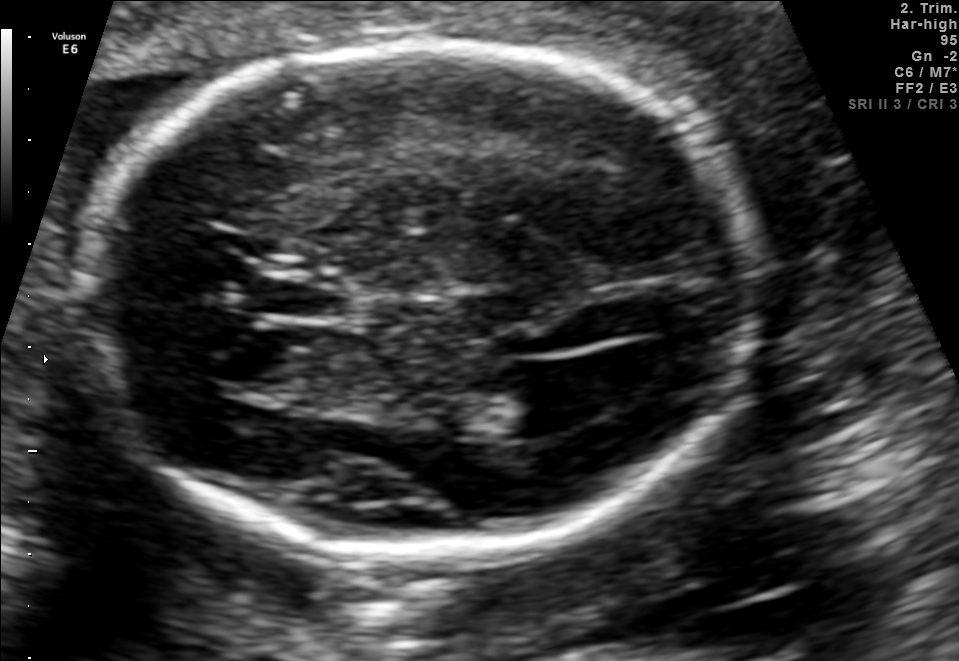
In this fetal brain, trans-ventricular plane, give the bounding box of the lateral ventricle.

[497,351,618,441]